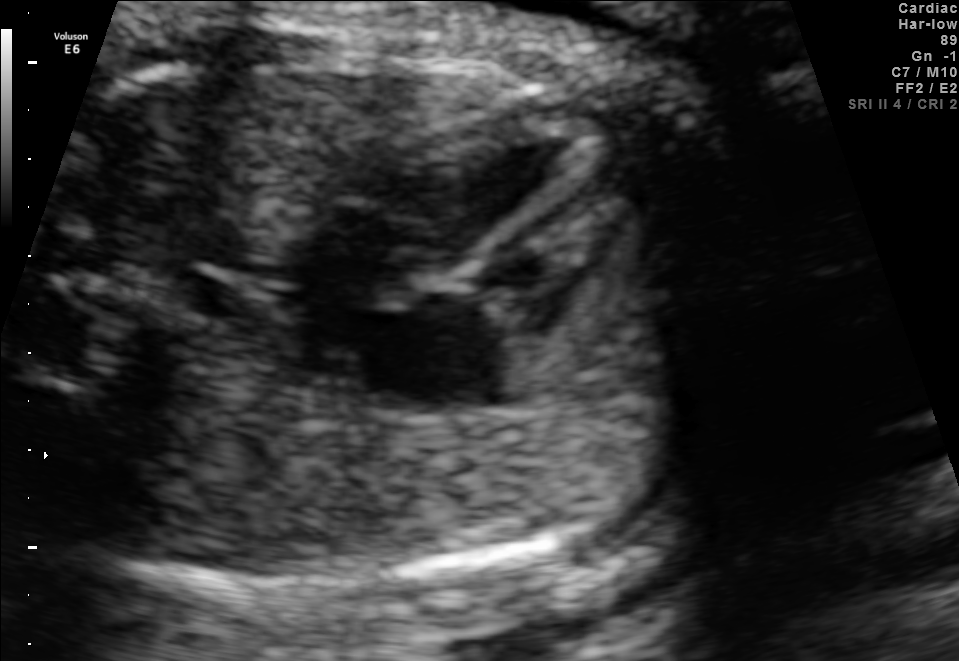
Classify this ultrasound image as one of these — fetal abdomen, fetal brain, fetal femur, fetal thorax, maternal cervix, or other. If it's fetal brain and one of the three standard brain planes (trans-thalamic, trans-cerebellum, trans-ventricular), name which.

Fetal thorax